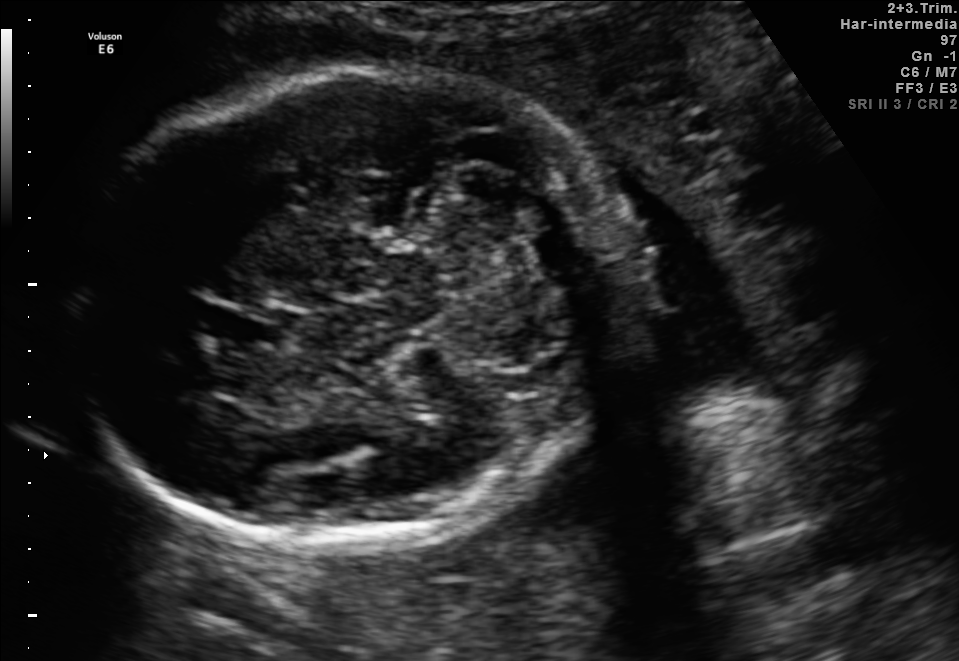
Fetal brain, trans-cerebellum plane. Give [x1,y1,x2,y2] bounding boxes for each visible structure among: fetal head, CSP, LV.

Head: [76,68,625,543]
CSP: [198,297,286,357]